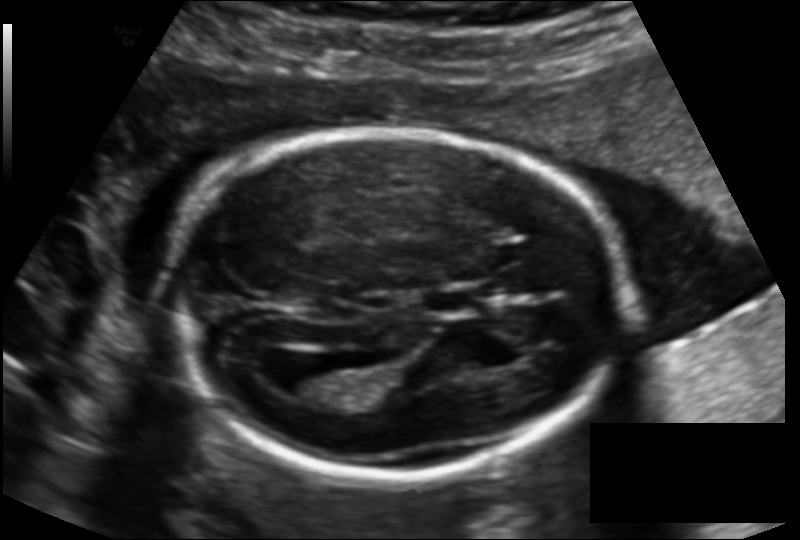
Fetal head ultrasound. Image width: 109.0 mm. Locate the fetal head.

Head: [165,130,630,475]